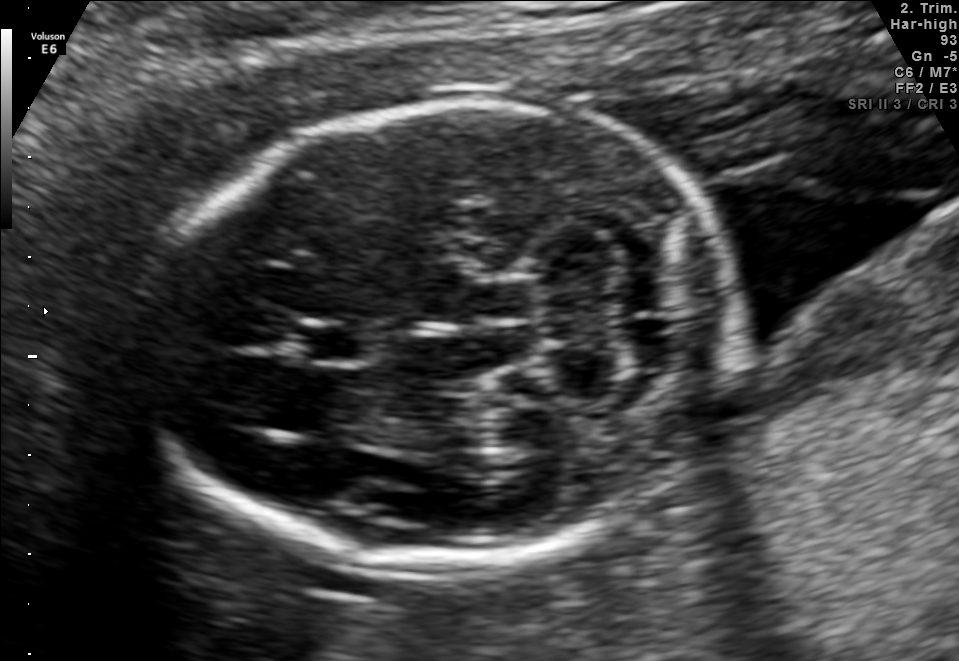
Fetal brain, trans-cerebellum plane. Locate the fetal head.

Head: [152,103,733,564]